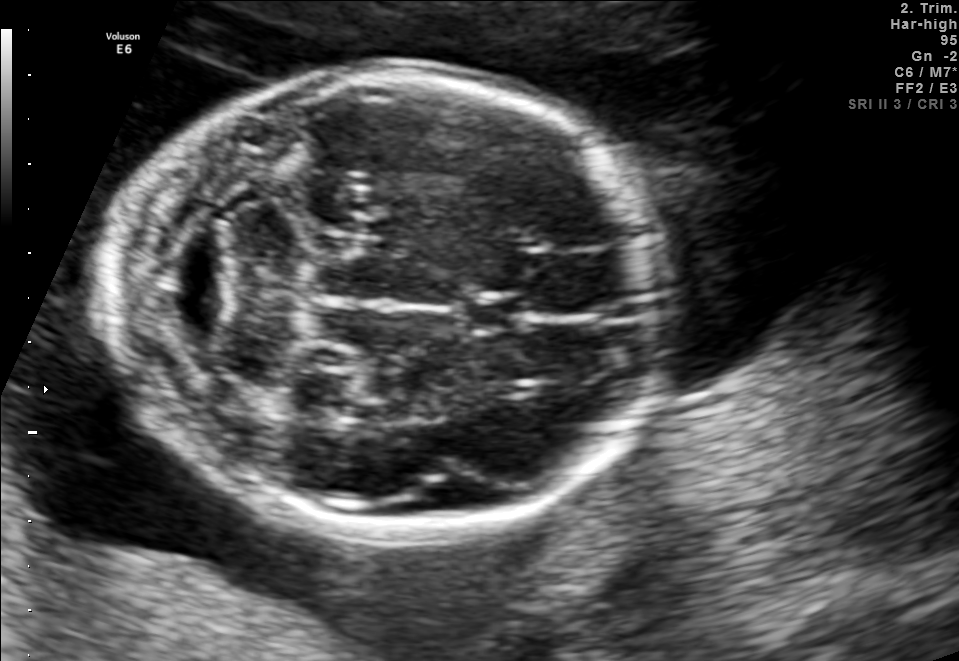
In this fetal brain, trans-cerebellum plane, give bounding boxes for the head outline, cavum septum pellucidum (CSP), and lateral ventricle (LV), where visible.

Head: [106,71,661,530]
CSP: [465,295,528,330]